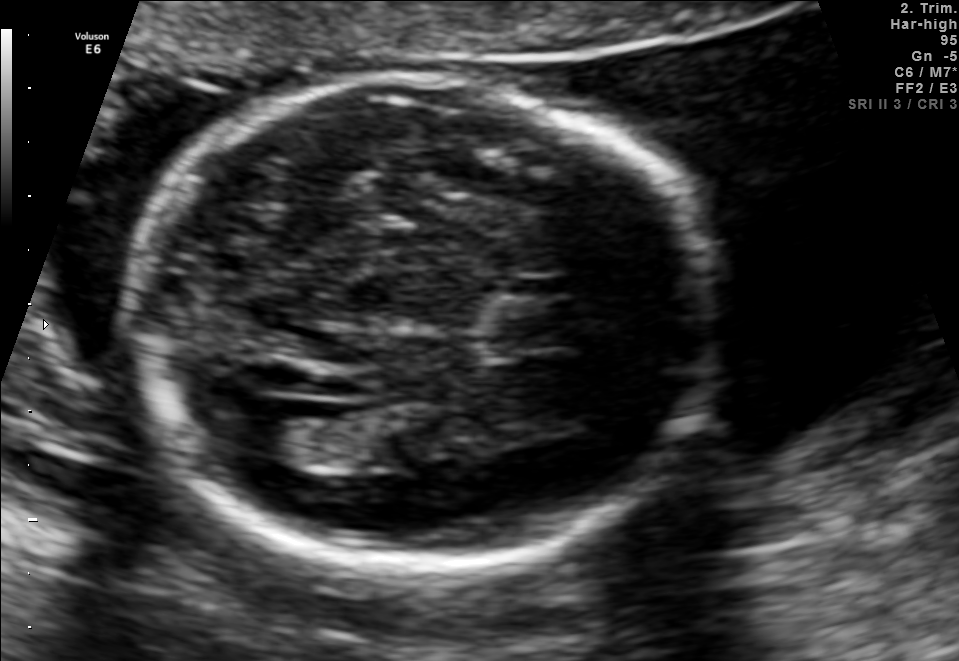
In this fetal brain, trans-ventricular plane, give the bounding box of the cavum septum pellucidum.

[470,297,583,352]